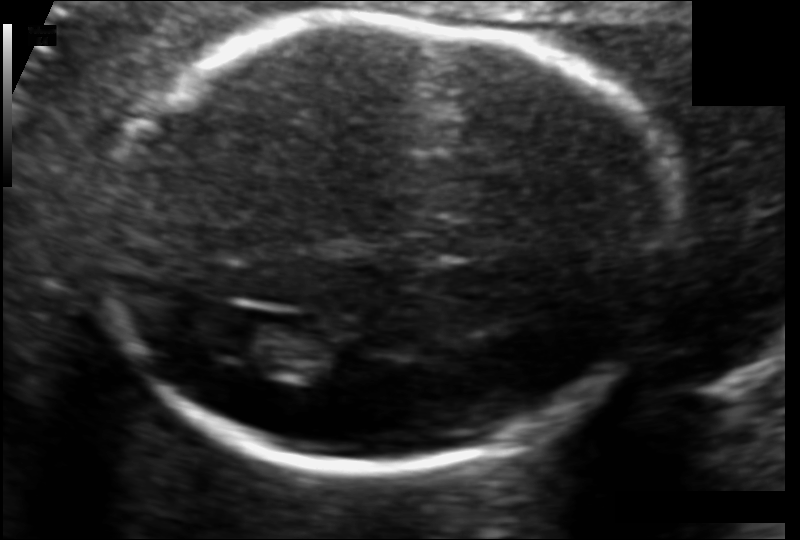
What is the fetal head circumference? Image width is 84.9 mm.

175.1 mm